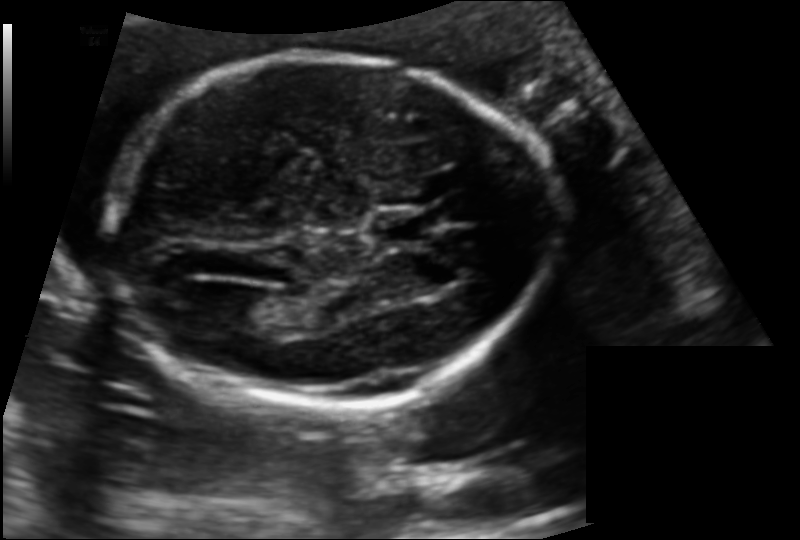
Fetal head ultrasound. Image width: 105.8 mm. Locate the lateral ventricle.

Lateral ventricle: [226,292,283,331]